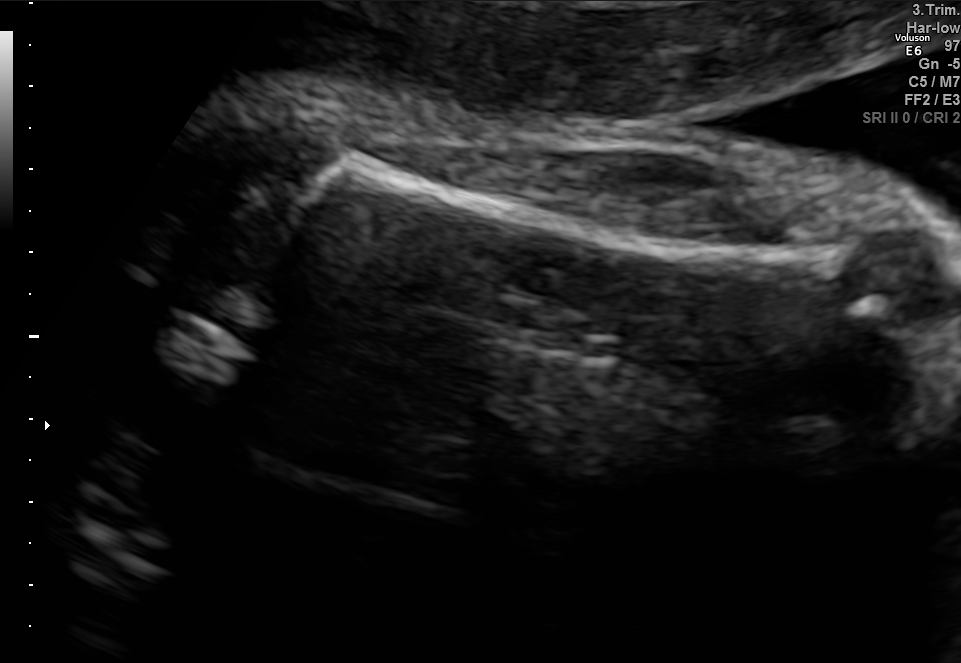
Classify this ultrasound image as one of these — fetal abdomen, fetal brain, fetal femur, fetal thorax, maternal cervix, or other. If it's fetal brain and one of the three standard brain planes (trans-thalamic, trans-cerebellum, trans-ventricular), name which.

Fetal femur